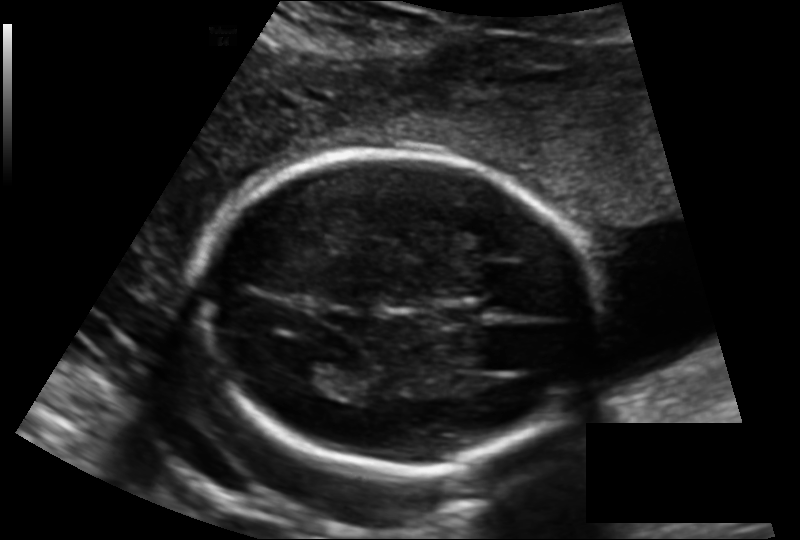
Fetal head ultrasound. Image width: 114.7 mm. Give [x1,y1,x2,y2] bounding boxes for each visible structure among: fetal head, CSP, LV.

Head: [202,150,596,472]
CSP: [434,300,482,330]
Lateral ventricle: [286,350,354,399]